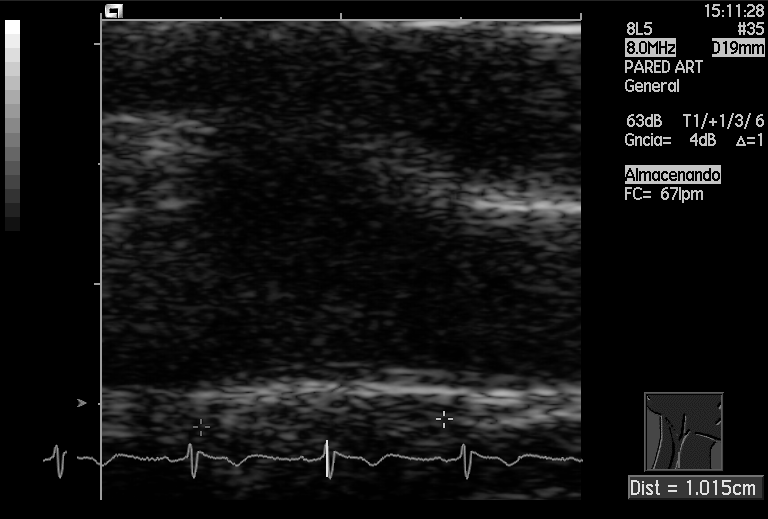
Which standard ultrasound plane is shown: fetal abdomen, fetal brain, fetal femur, fetal thorax, maternal cervix, or other? If it's fetal brain and one of the three standard brain planes (trans-thalamic, trans-cerebellum, trans-ventricular), name which.

Other